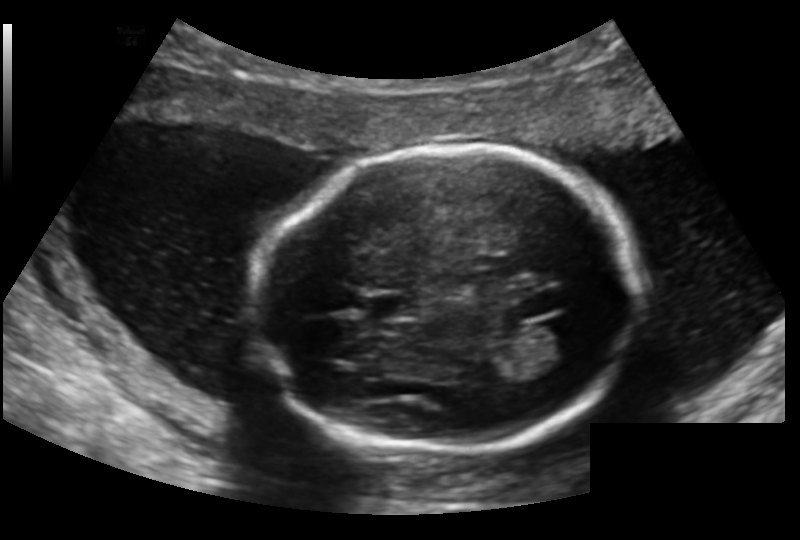
Fetal head ultrasound. Image width: 127.4 mm. Where is the fetal head?

Head bounding box: [254,146,638,453]